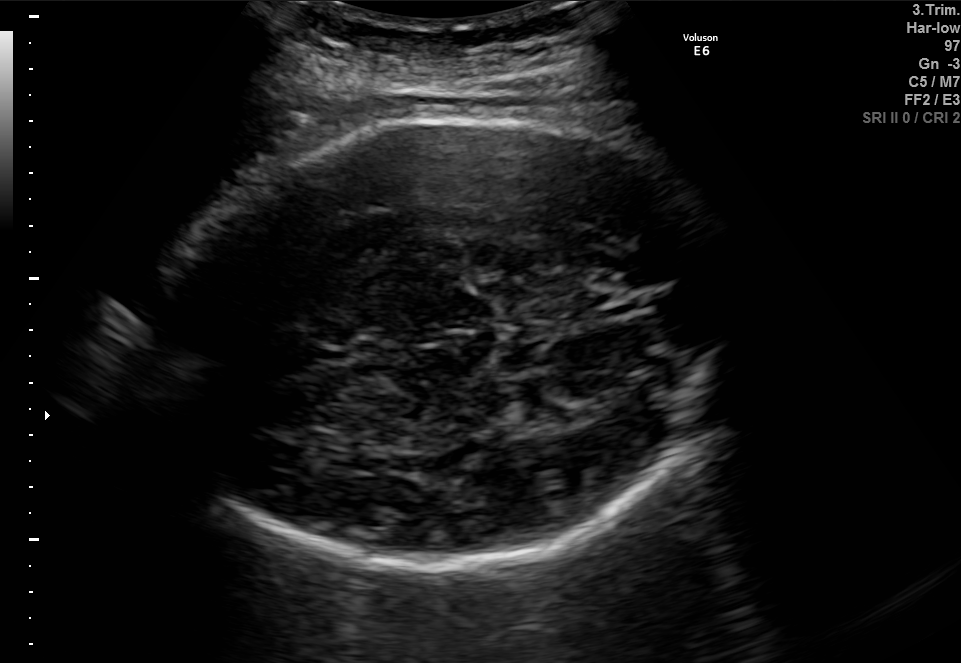
In this fetal brain, trans-thalamic plane, give the bounding box of the fetal head.

[147,111,734,564]